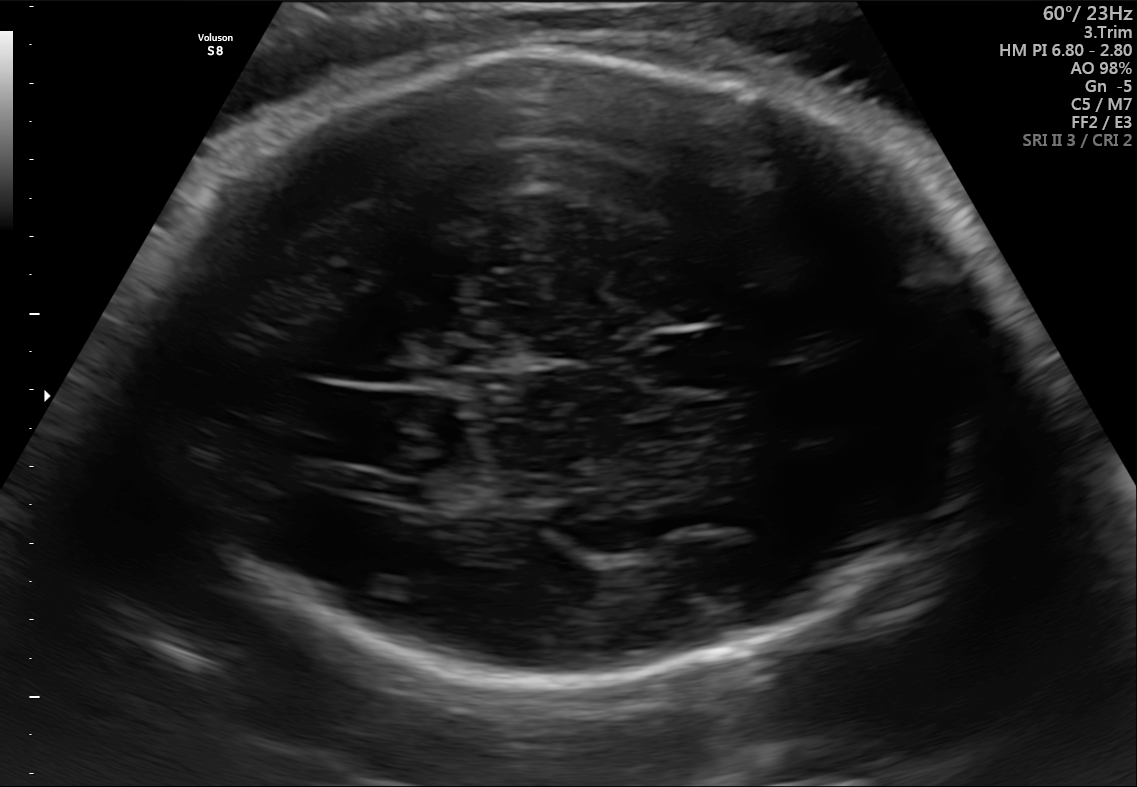
In this fetal brain, trans-thalamic plane, give the bounding box of the cavum septum pellucidum.

[648,334,741,388]